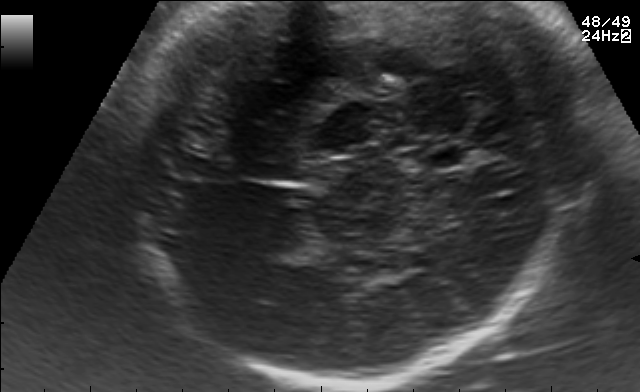
Fetal brain, trans-thalamic plane. Locate the cavum septum pellucidum (CSP) and lateral ventricle (LV), if visible. Give bounding boxes as [x1,y1,x2,y2].

CSP: [414,143,461,171]